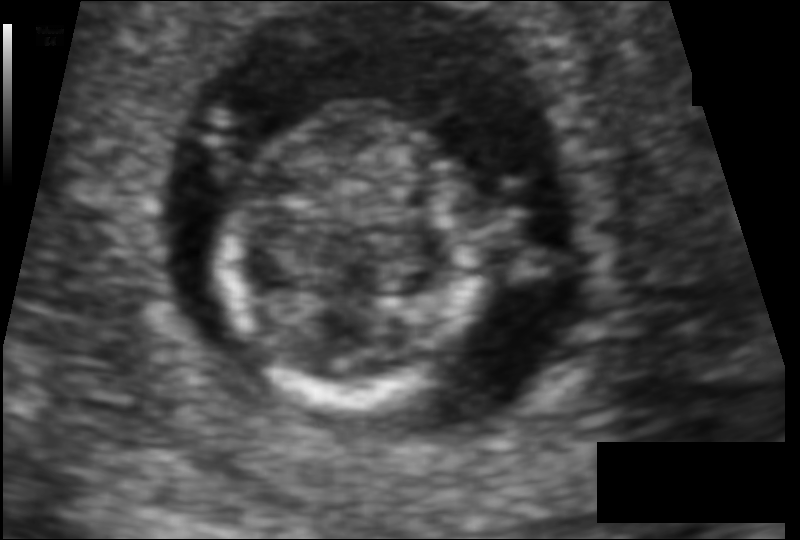
From this fetal ultrasound, estimate the head circumference (image width 63.9 mm).

Head circumference: 72.9 mm.